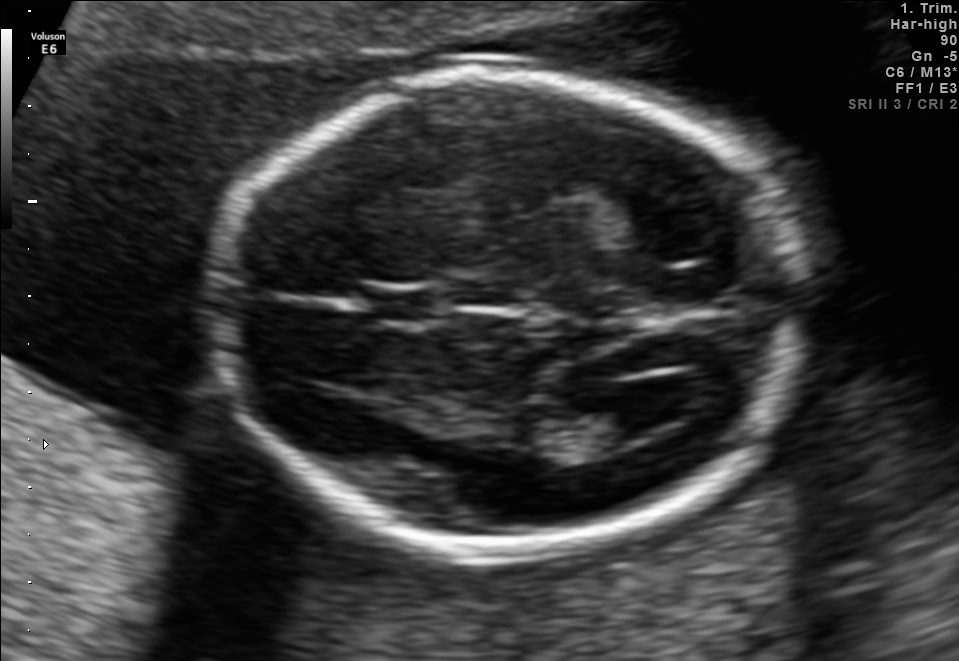
Fetal brain, trans-ventricular plane. Where is the fetal head?

Head bounding box: [197,57,828,566]